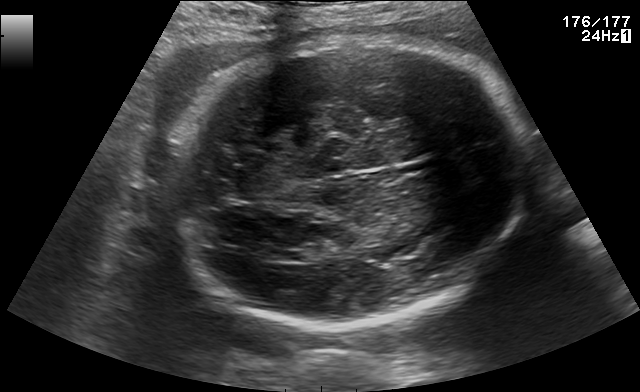
Fetal brain, trans-thalamic plane. Where is the lateral ventricle?

Lateral ventricle bounding box: [270,251,307,263]